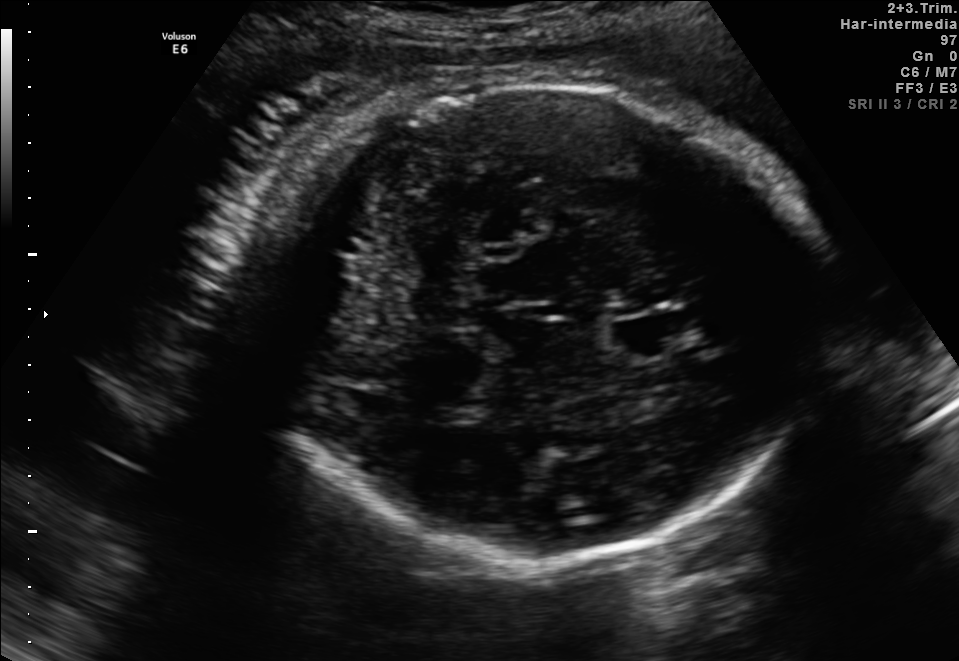
Fetal brain, trans-thalamic plane. Locate the fetal head.

Head: [225,83,818,562]